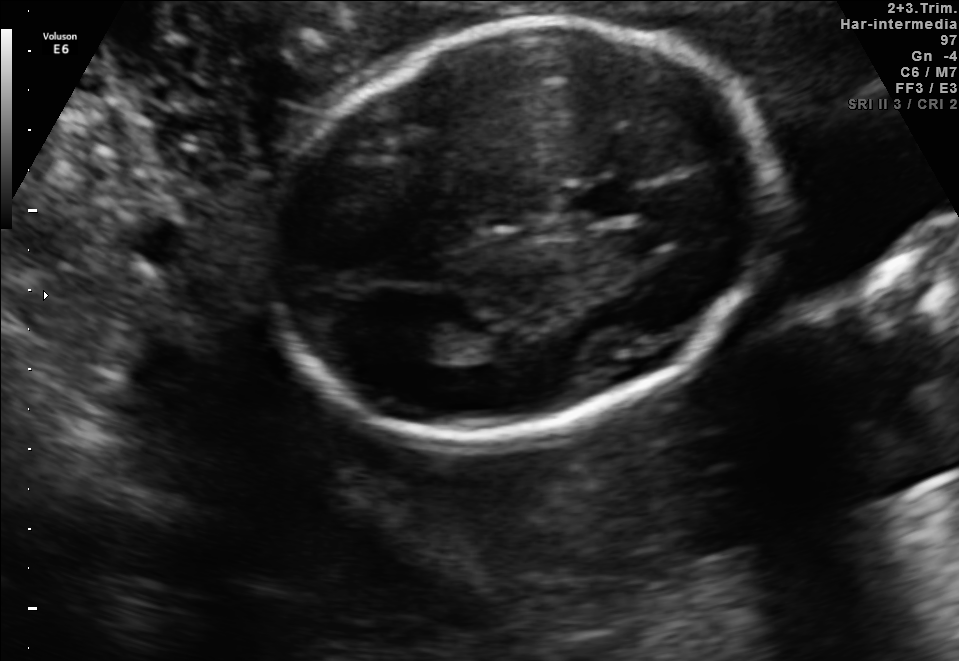
Fetal brain, trans-thalamic plane. Give [x1,y1,x2,y2] bounding boxes for each visible structure among: fetal head, CSP, LV.

Head: [272,23,767,438]
CSP: [568,176,640,226]
Lateral ventricle: [393,323,458,361]